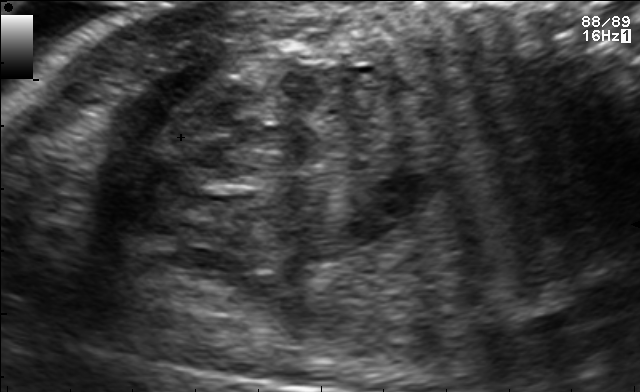
Which standard ultrasound plane is shown: fetal abdomen, fetal brain, fetal femur, fetal thorax, maternal cervix, or other? If it's fetal brain and one of the three standard brain planes (trans-thalamic, trans-cerebellum, trans-ventricular), name which.

Other